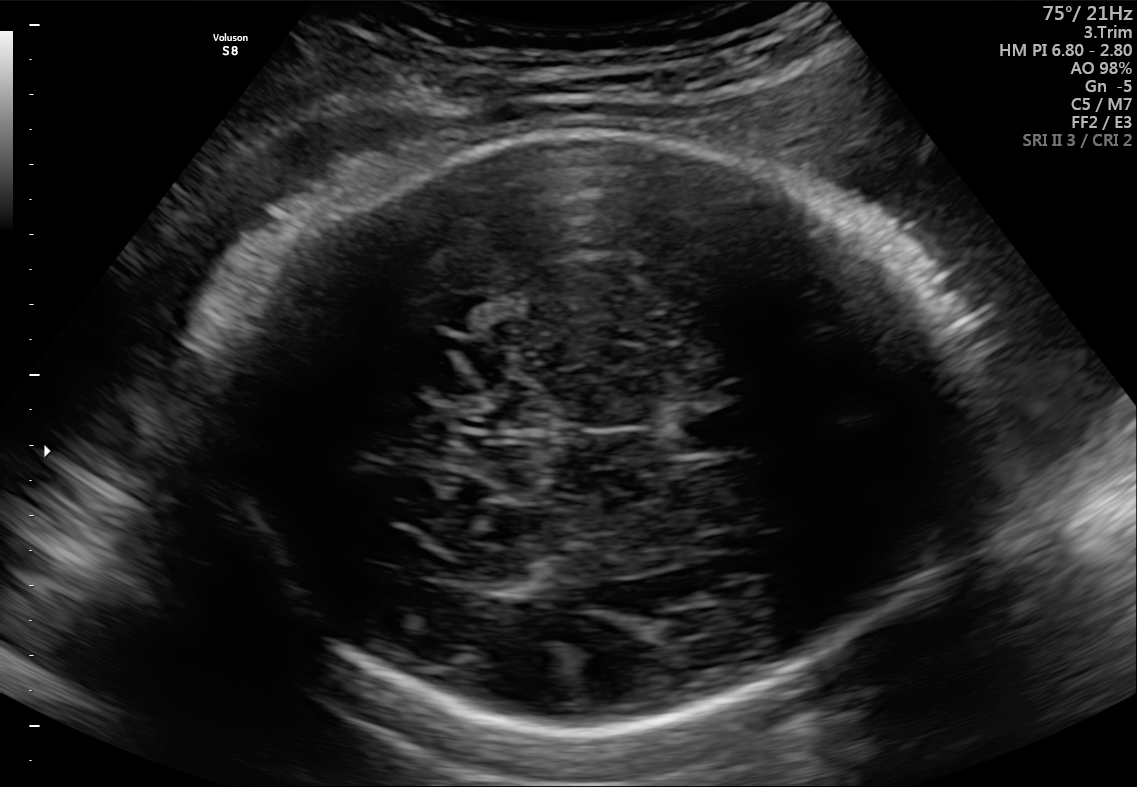
Fetal brain, trans-thalamic plane. Where is the fetal head?

Head bounding box: [211,130,950,731]